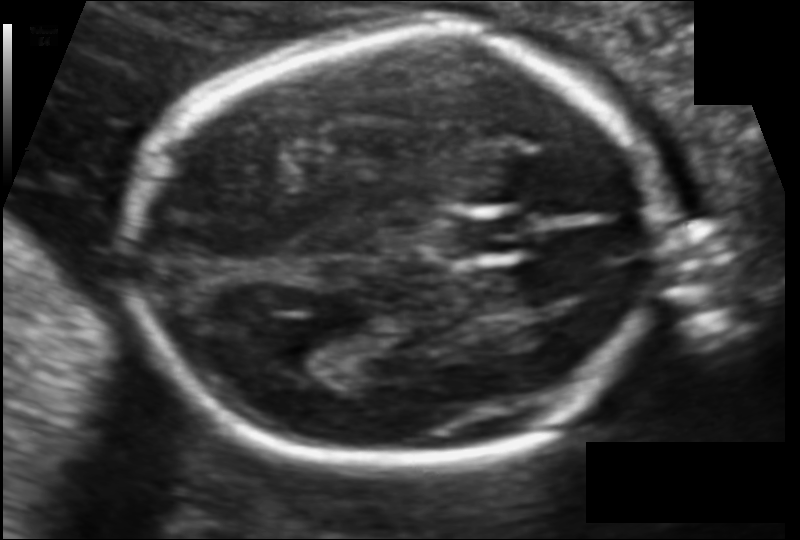
Fetal head ultrasound. Image width: 84.9 mm. Locate the fetal head and, if visible, the cavum septum pellucidum (CSP) and lateral ventricle (LV). Give bounding boxes as [x1,y1,x2,y2].

Head: [132,37,670,467]
CSP: [451,212,527,260]
Lateral ventricle: [266,319,349,367]